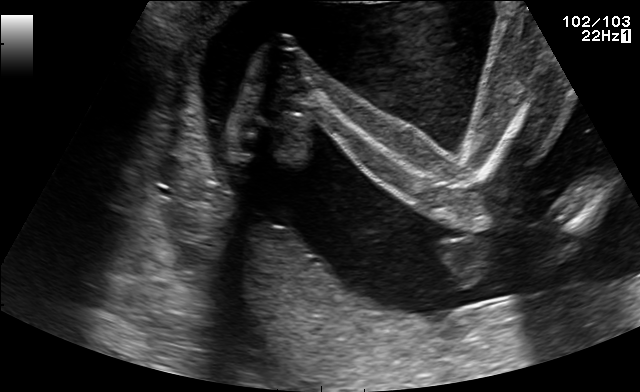
Classify this ultrasound image as one of these — fetal abdomen, fetal brain, fetal femur, fetal thorax, maternal cervix, or other. If it's fetal brain and one of the three standard brain planes (trans-thalamic, trans-cerebellum, trans-ventricular), name which.

Fetal femur